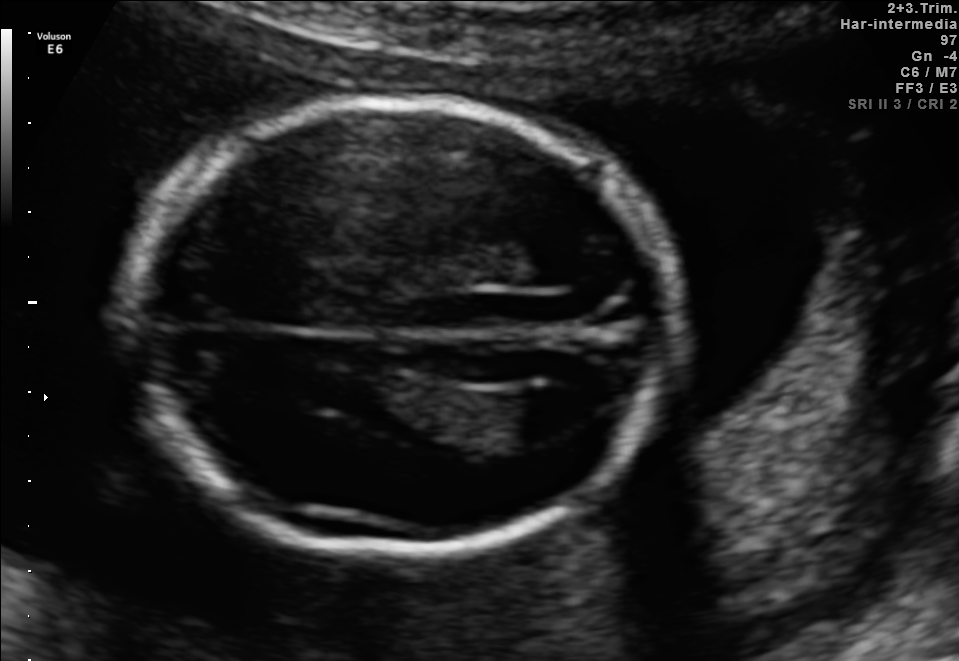
Classify this ultrasound image as one of these — fetal abdomen, fetal brain, fetal femur, fetal thorax, maternal cervix, or other. If it's fetal brain and one of the three standard brain planes (trans-thalamic, trans-cerebellum, trans-ventricular), name which.

Fetal brain (trans-ventricular plane)